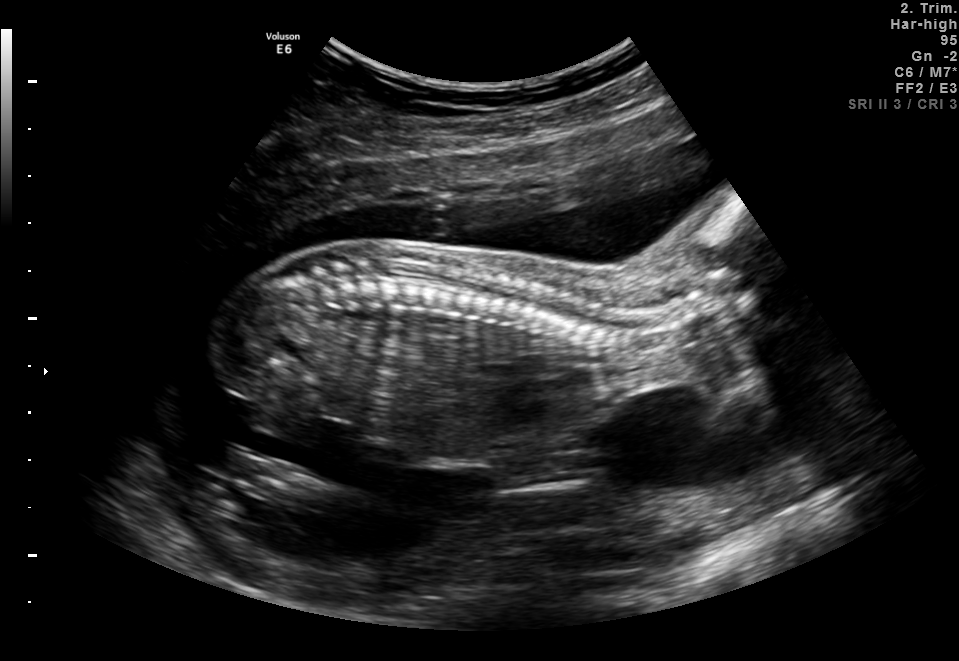
Identify the standard plane in this ultrasound image: fetal abdomen, fetal brain, fetal femur, fetal thorax, maternal cervix, or other. If it's fetal brain and one of the three standard brain planes (trans-thalamic, trans-cerebellum, trans-ventricular), name which.

Other